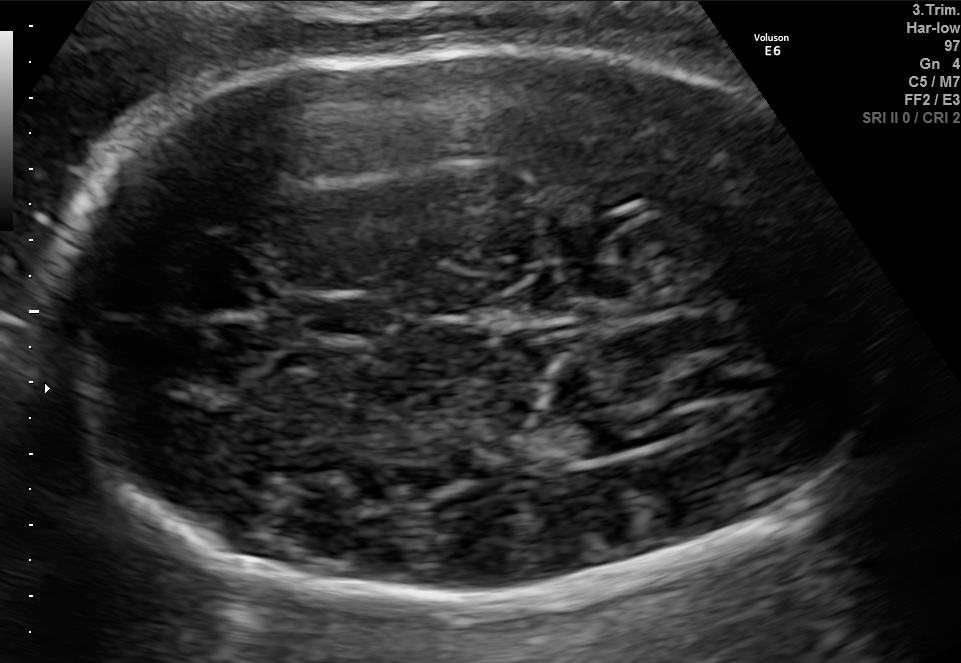
Classify this ultrasound image as one of these — fetal abdomen, fetal brain, fetal femur, fetal thorax, maternal cervix, or other. If it's fetal brain and one of the three standard brain planes (trans-thalamic, trans-cerebellum, trans-ventricular), name which.

Fetal brain (trans-thalamic plane)